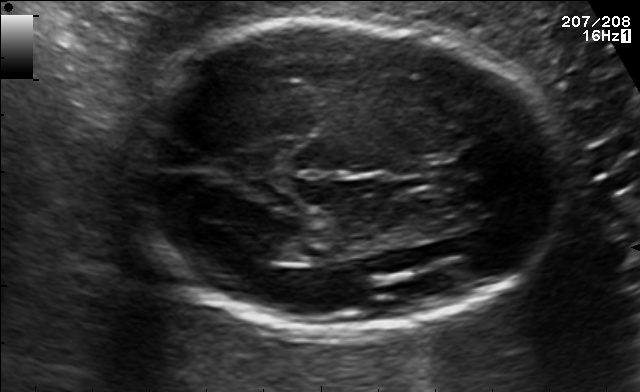
Fetal brain, trans-thalamic plane. Where is the lateral ventricle?

Lateral ventricle bounding box: [259,237,314,263]